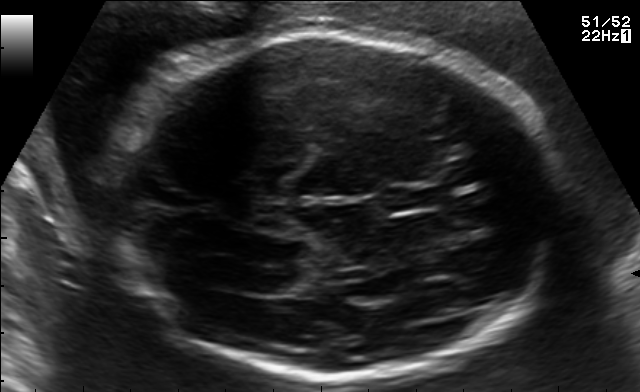
Fetal brain, trans-ventricular plane. Where is the fetal head?

Head bounding box: [97,28,575,383]